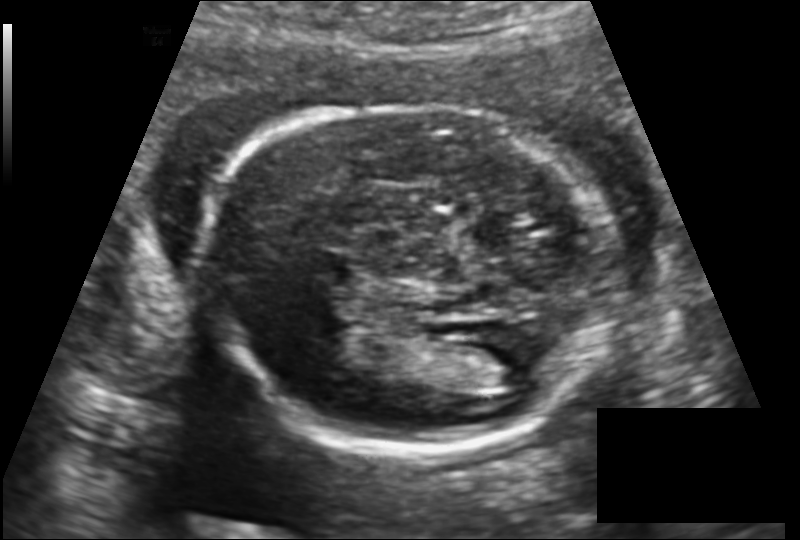
In this fetal head ultrasound, give the bounding box of the fetal head. Image width: 111.5 mm.

[204,105,616,452]